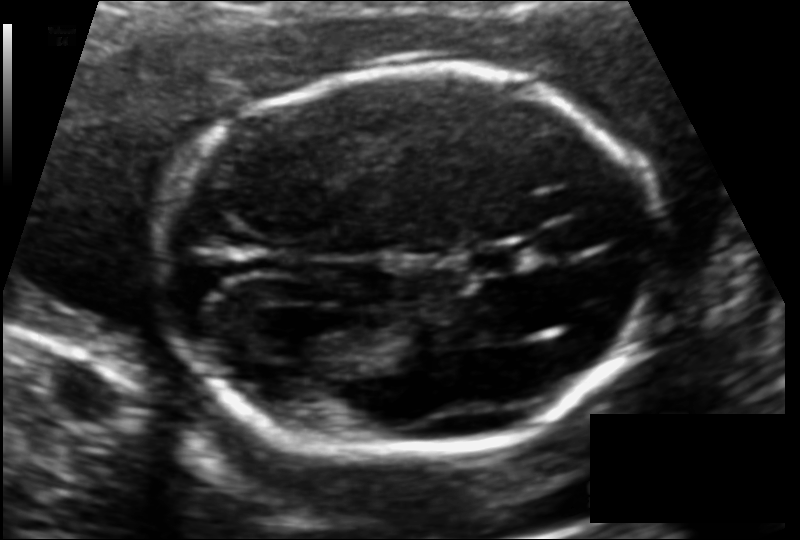
Estimate the fetal head circumference from this 2D ultrasound.

Head circumference: 168.3 mm (image width 93.1 mm).